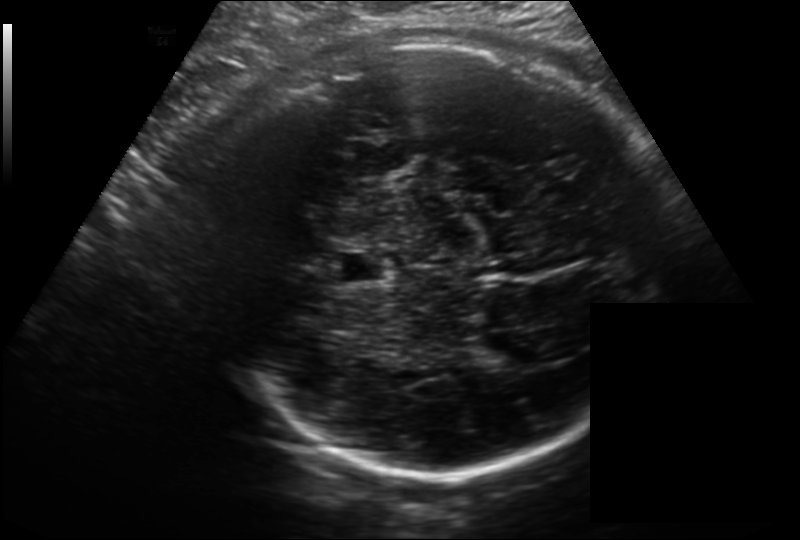
From this fetal ultrasound, estimate the head circumference (image width 171.5 mm).

Head circumference: 312.8 mm.